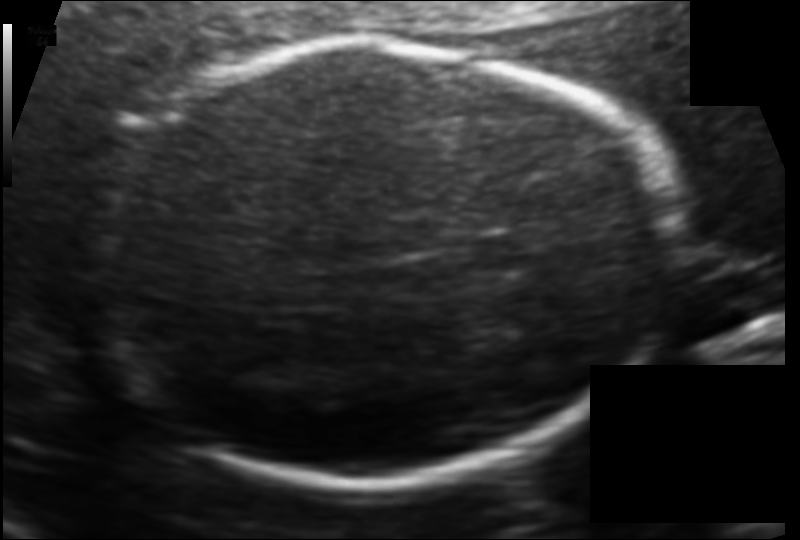
Estimate the fetal head circumference from this 2D ultrasound. Image width: 91.1 mm.

Head circumference: 187.5 mm.